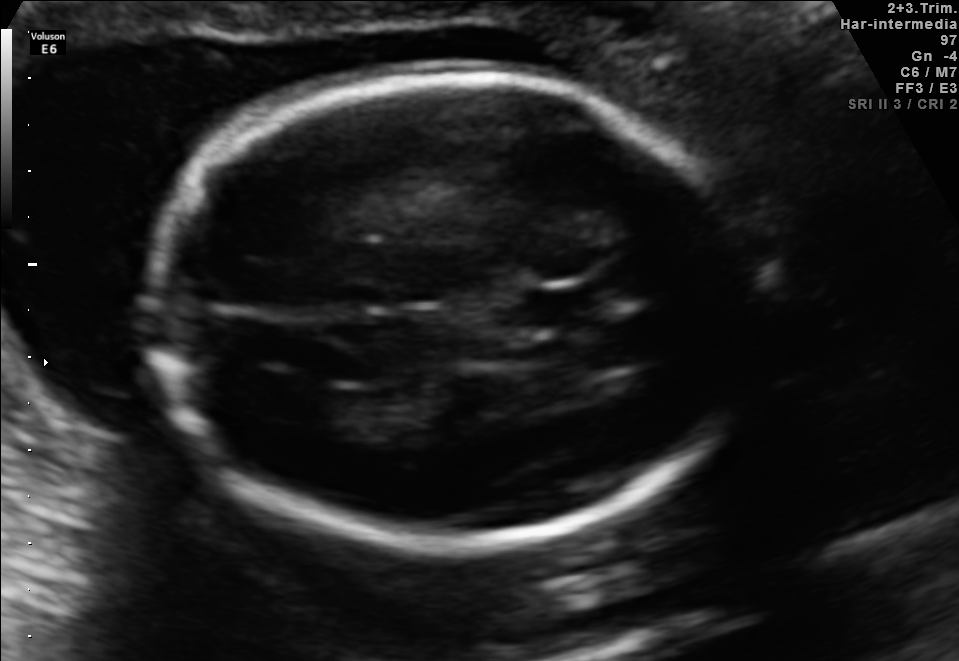
In this fetal brain, trans-ventricular plane, give the bounding box of the cavum septum pellucidum.

[517,291,601,329]